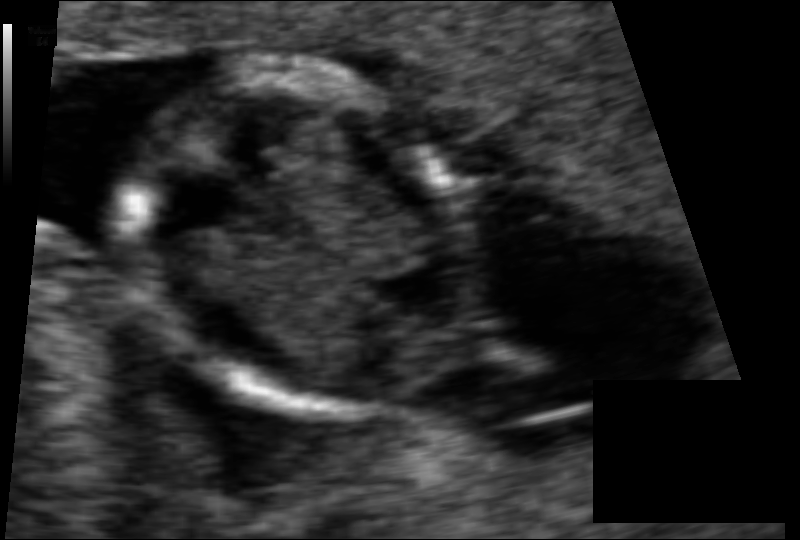
In this fetal head ultrasound, give bounding boxes for the head outline, cavum septum pellucidum (CSP), and lateral ventricle (LV), where visible. Image width: 52.2 mm.

Head: [126,72,481,421]